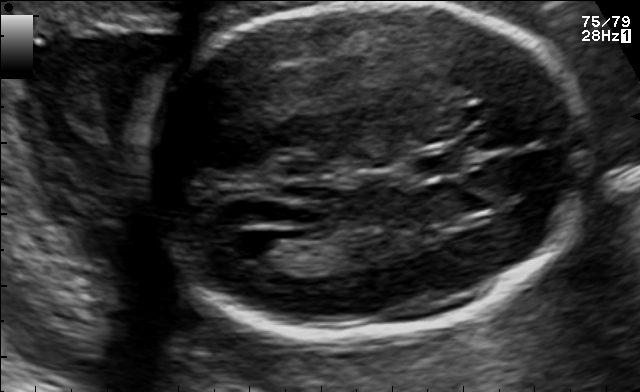
Fetal brain, trans-ventricular plane. Locate the lateral ventricle.

Lateral ventricle: [217,226,287,264]